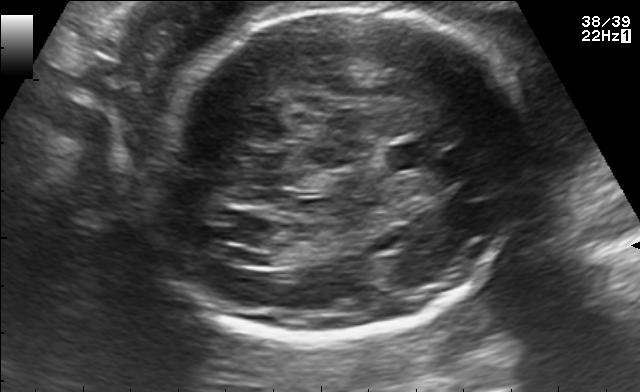
In this fetal brain, trans-ventricular plane, give the bounding box of the fetal head.

[140,4,532,343]